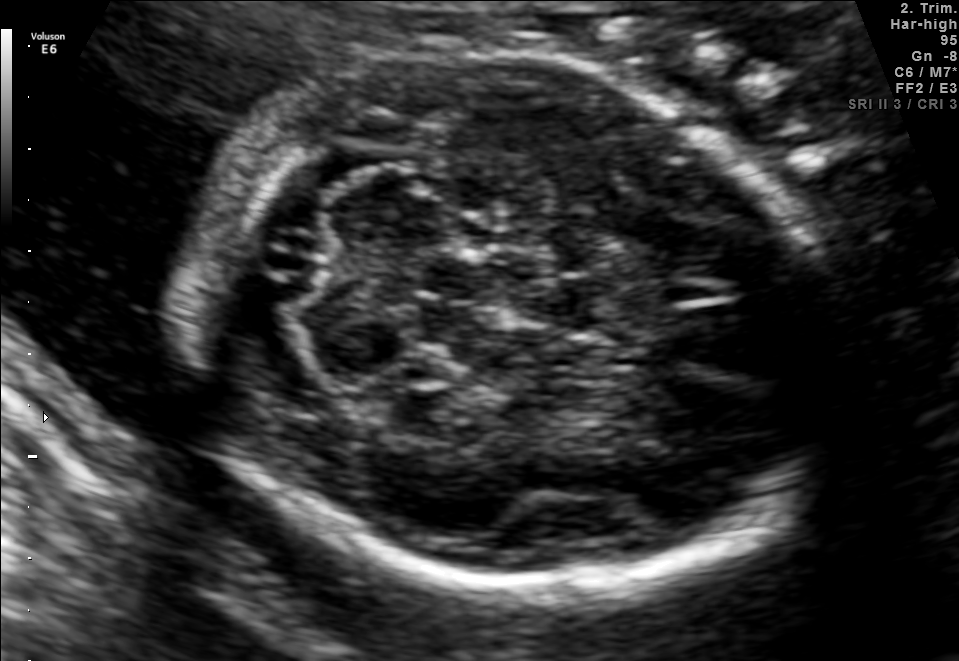
In this fetal brain, trans-cerebellum plane, give bounding boxes for the head outline, cavum septum pellucidum (CSP), and lateral ventricle (LV), where visible.

Head: [187,59,834,592]